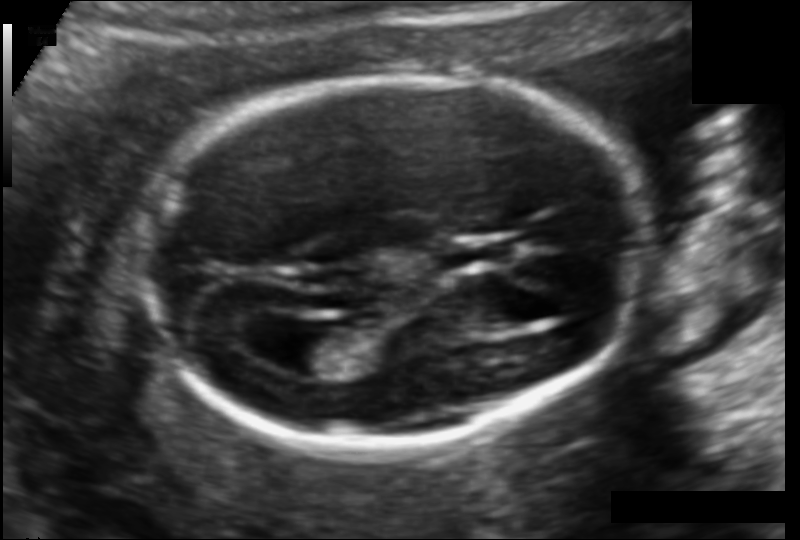
In this fetal head ultrasound, give bounding boxes for the head outline, cavum septum pellucidum (CSP), and lateral ventricle (LV), where visible. Image width: 91.5 mm.

Head: [135,75,647,445]
CSP: [443,234,512,272]
Lateral ventricle: [265,323,341,380]